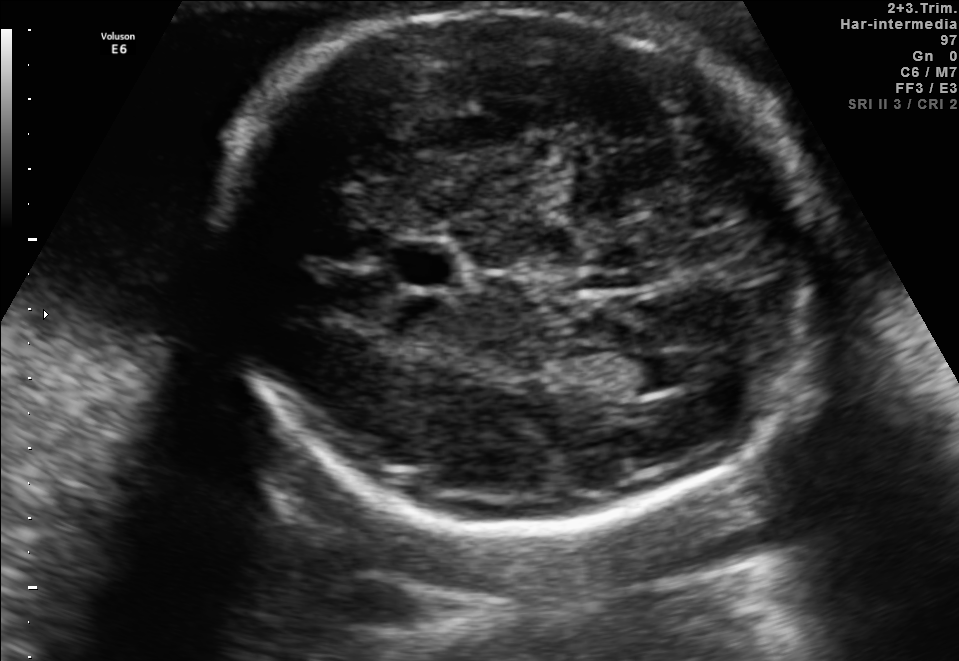
In this fetal brain, trans-ventricular plane, give the bounding box of the lateral ventricle.

[623,343,701,397]